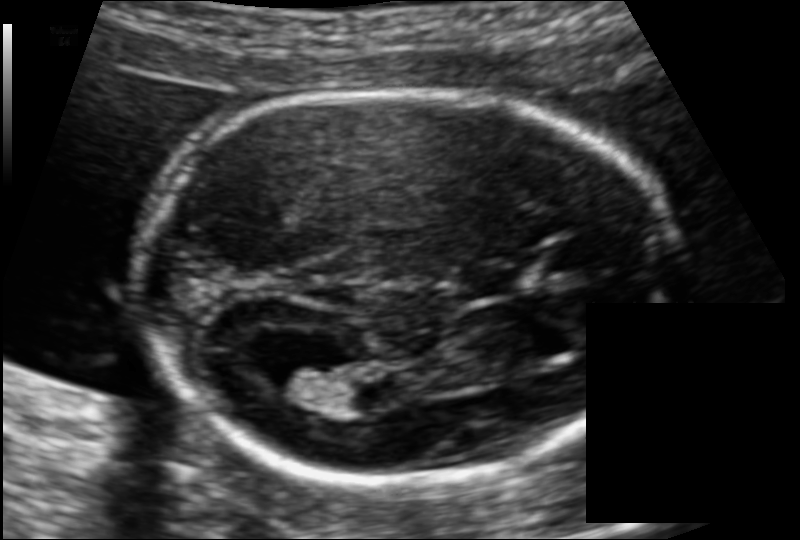
Fetal head ultrasound. Image width: 85.1 mm. Where is the lateral ventricle?

Lateral ventricle bounding box: [258,352,344,413]